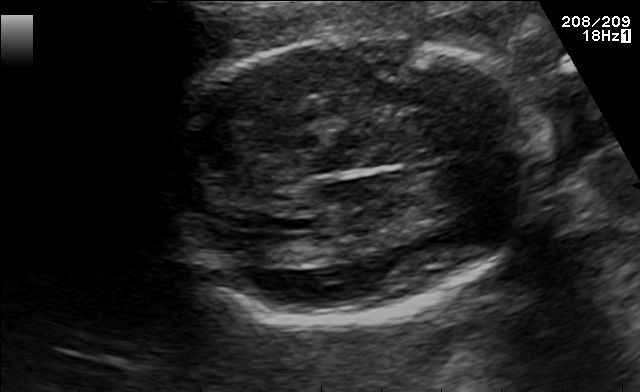
Fetal brain, trans-thalamic plane. Give [x1,y1,x2,y2] bounding boxes for each visible structure among: fetal head, CSP, LV.

Head: [163,34,545,317]
Lateral ventricle: [246,234,314,264]